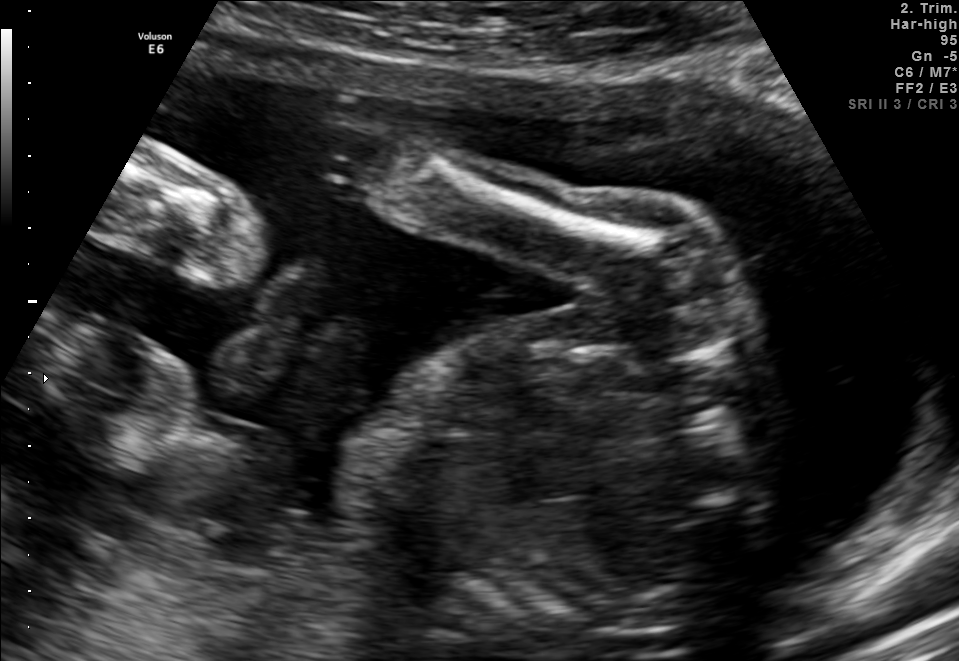
Identify the standard plane in this ultrasound image: fetal abdomen, fetal brain, fetal femur, fetal thorax, maternal cervix, or other. If it's fetal brain and one of the three standard brain planes (trans-thalamic, trans-cerebellum, trans-ventricular), name which.

Other